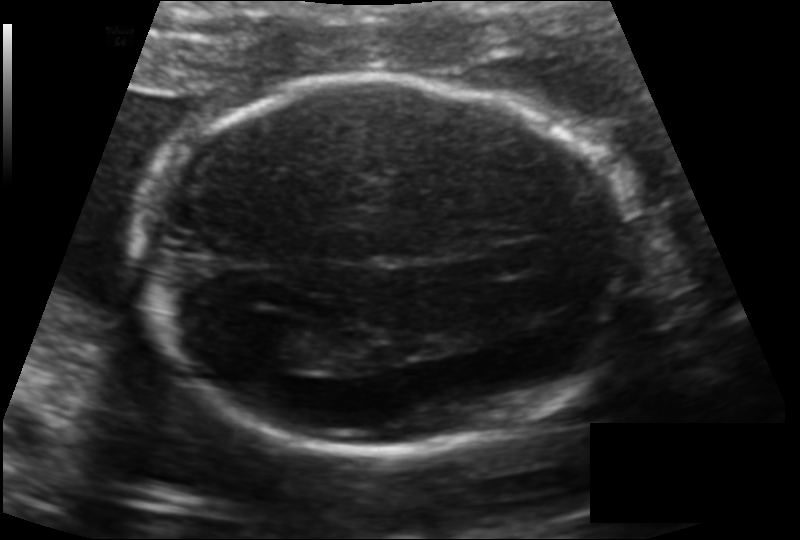
Fetal head ultrasound. Image width: 107.0 mm. Where is the cavum septum pellucidum?

CSP bounding box: [479,237,550,280]